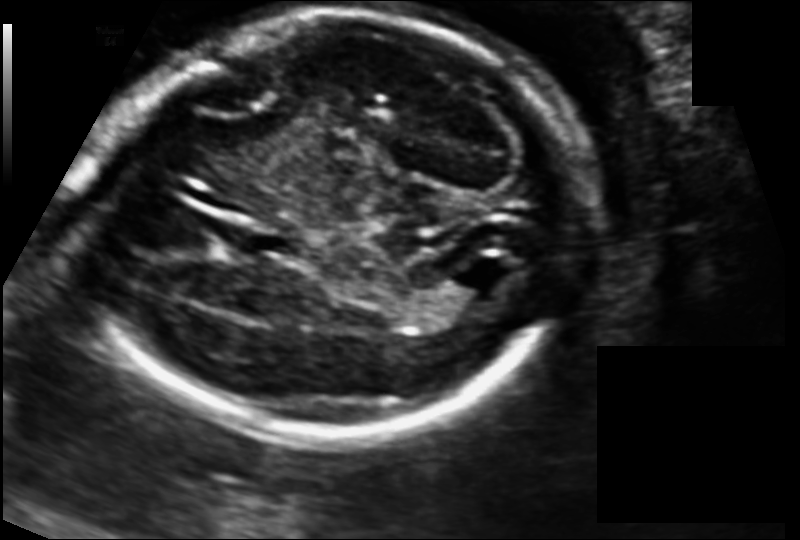
Estimate the fetal head circumference from this 2D ultrasound. Image width: 100.4 mm.

Head circumference: 184.5 mm.